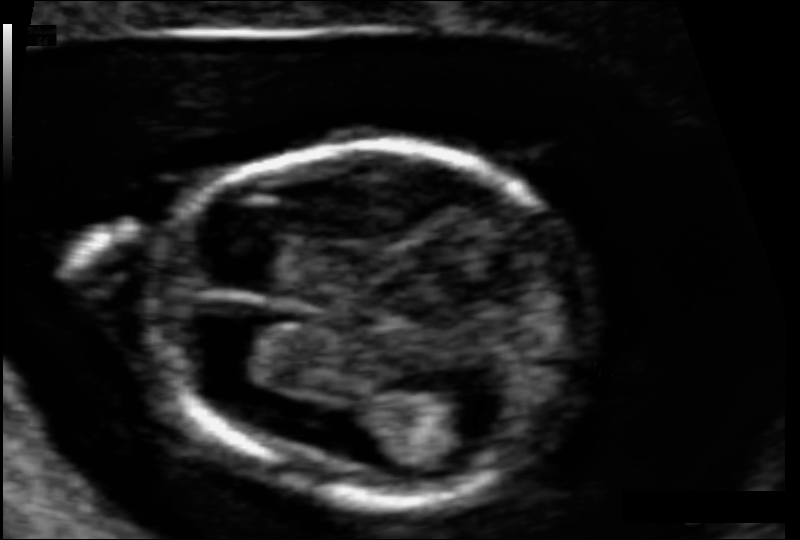
What is the fetal head circumference? Image width is 50.1 mm.

81.6 mm